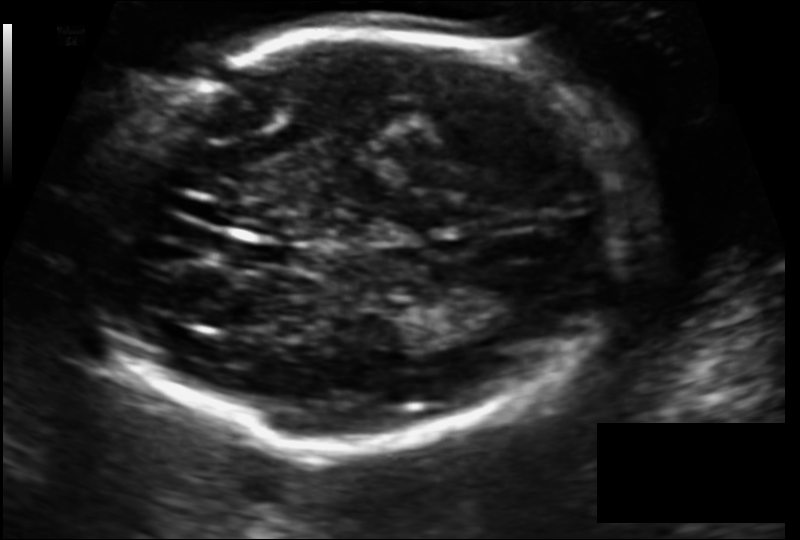
In this fetal head ultrasound, give bounding boxes for the head outline, cavum septum pellucidum (CSP), and lateral ventricle (LV), where visible. Image width: 98.9 mm.

Head: [89,33,627,444]
Lateral ventricle: [459,261,555,331]